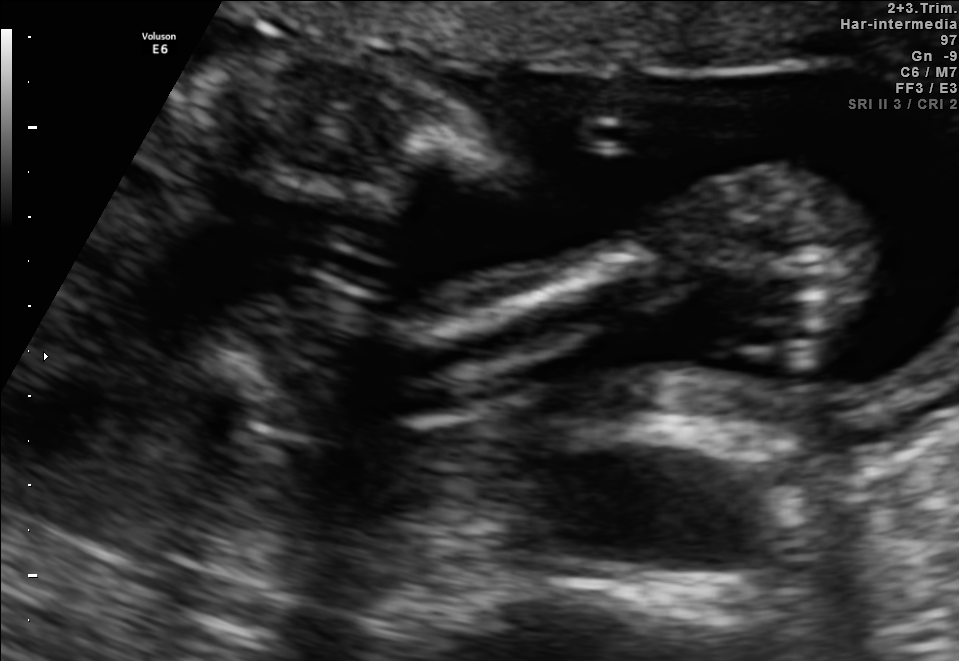
Identify the standard plane in this ultrasound image: fetal abdomen, fetal brain, fetal femur, fetal thorax, maternal cervix, or other. If it's fetal brain and one of the three standard brain planes (trans-thalamic, trans-cerebellum, trans-ventricular), name which.

Other